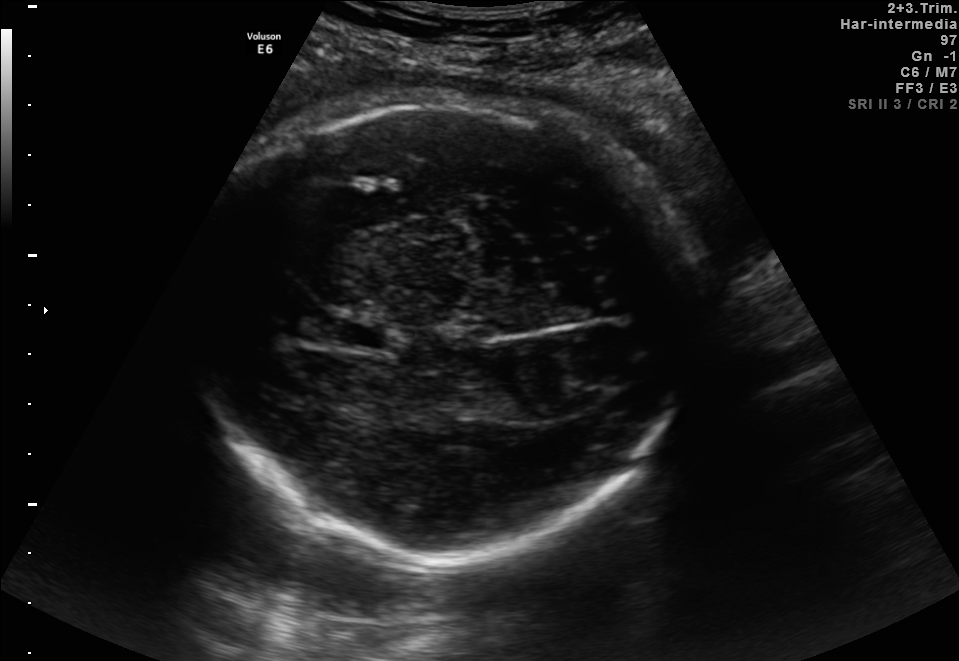
Fetal brain, trans-thalamic plane. Locate the fetal head and, if visible, the cavum septum pellucidum (CSP) and lateral ventricle (LV). Give bounding boxes as [x1,y1,x2,y2].

Head: [188,100,689,559]
CSP: [334,318,388,350]